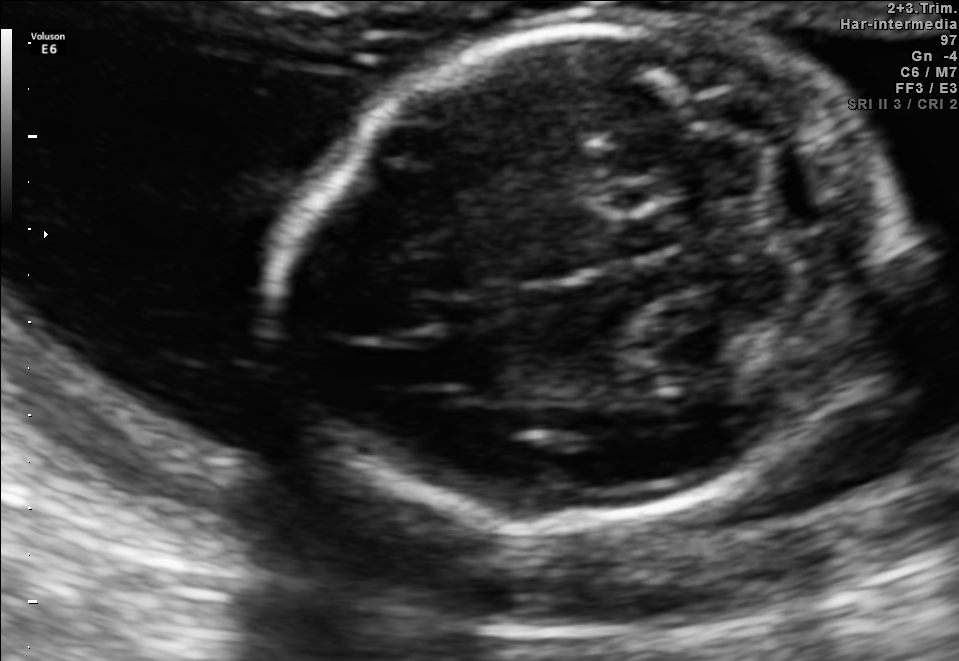
In this fetal brain, trans-cerebellum plane, give the bounding box of the fetal head.

[281,23,900,530]